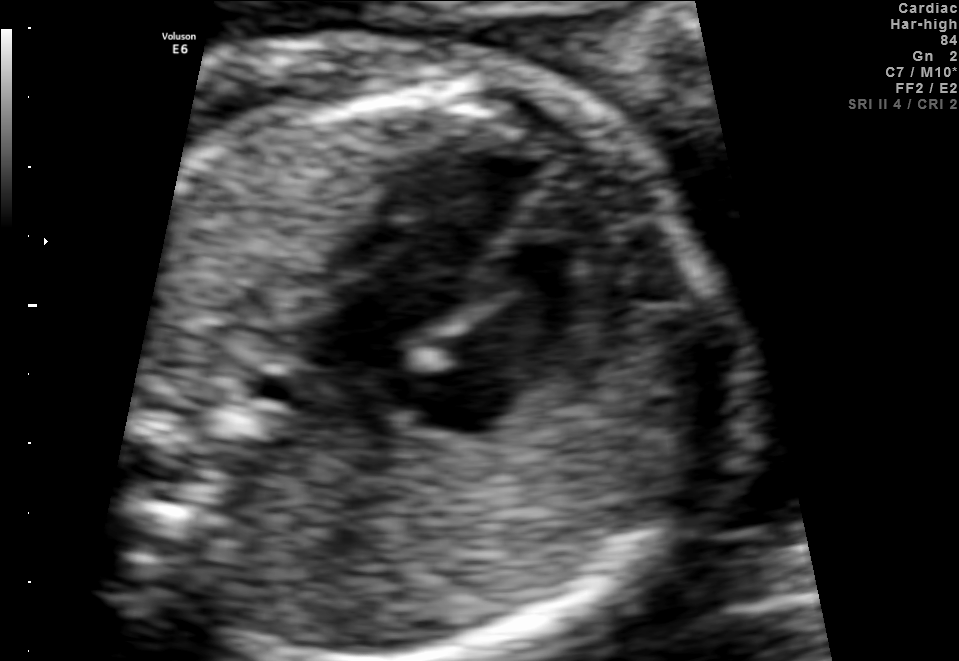
Which standard ultrasound plane is shown: fetal abdomen, fetal brain, fetal femur, fetal thorax, maternal cervix, or other? If it's fetal brain and one of the three standard brain planes (trans-thalamic, trans-cerebellum, trans-ventricular), name which.

Fetal thorax